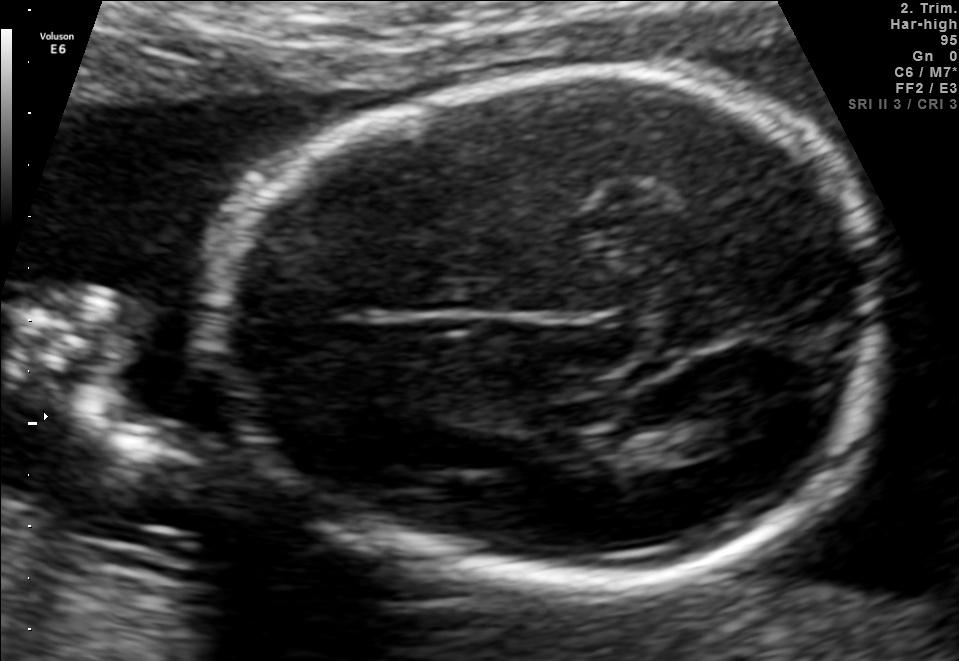
Fetal brain, trans-thalamic plane. Locate the lateral ventricle.

Lateral ventricle: [660,394,766,466]